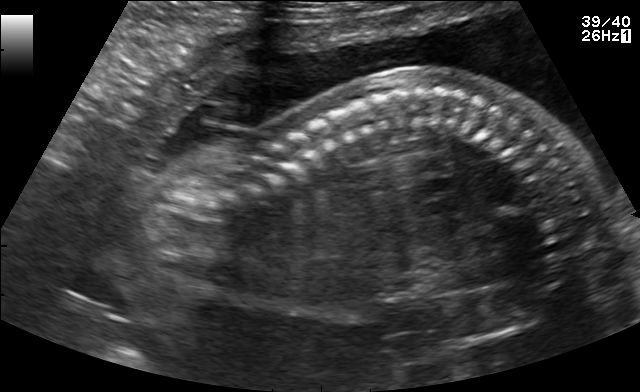
This is a 2D ultrasound frame. Does it show fetal abdomen, fetal brain, fetal femur, fetal thorax, maternal cervix, or other? If it's fetal brain and one of the three standard brain planes (trans-thalamic, trans-cerebellum, trans-ventricular), name which.

Other